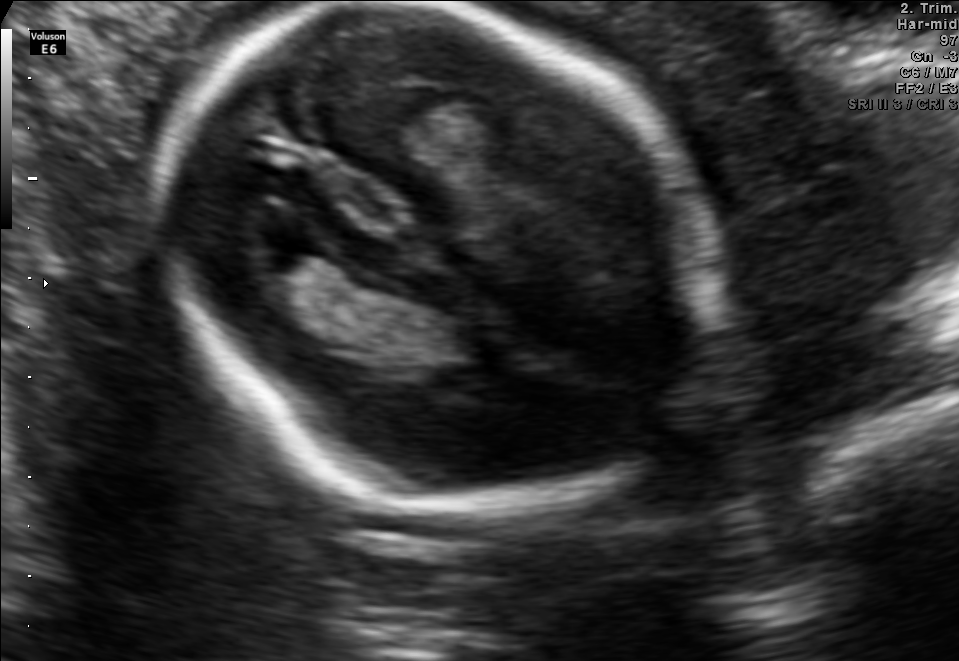
Fetal brain, trans-thalamic plane. Locate the fetal head and, if visible, the cavum septum pellucidum (CSP) and lateral ventricle (LV). Give bounding boxes as [x1,y1,x2,y2].

Head: [159,3,720,502]
Lateral ventricle: [219,183,332,297]